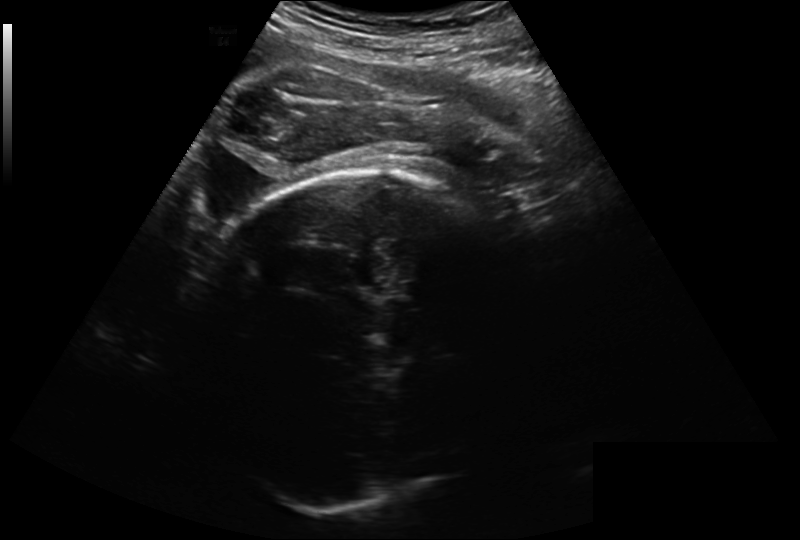
From this fetal ultrasound, estimate the head circumference (image width 208.2 mm).

Head circumference: 293.2 mm.